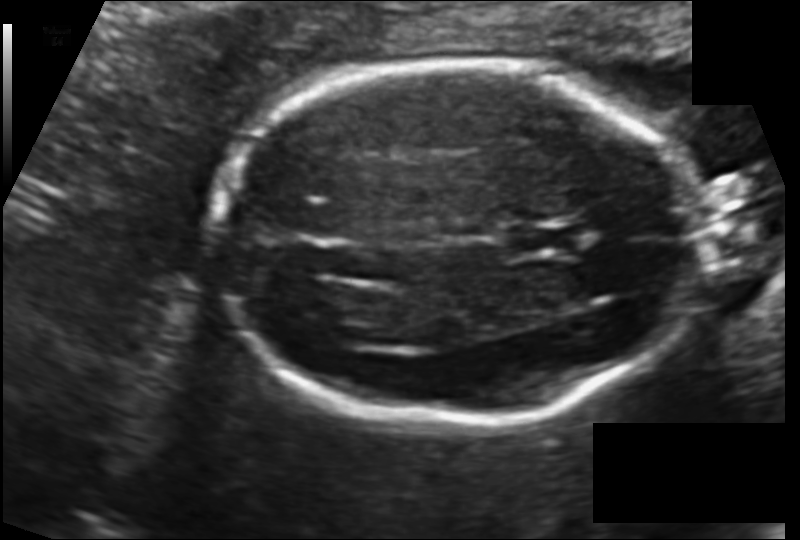
In this fetal head ultrasound, give bounding boxes for the head outline, cavum septum pellucidum (CSP), and lateral ventricle (LV), where visible. Image width: 98.3 mm.

Head: [212,65,707,428]
CSP: [505,221,579,260]
Lateral ventricle: [286,278,369,338]